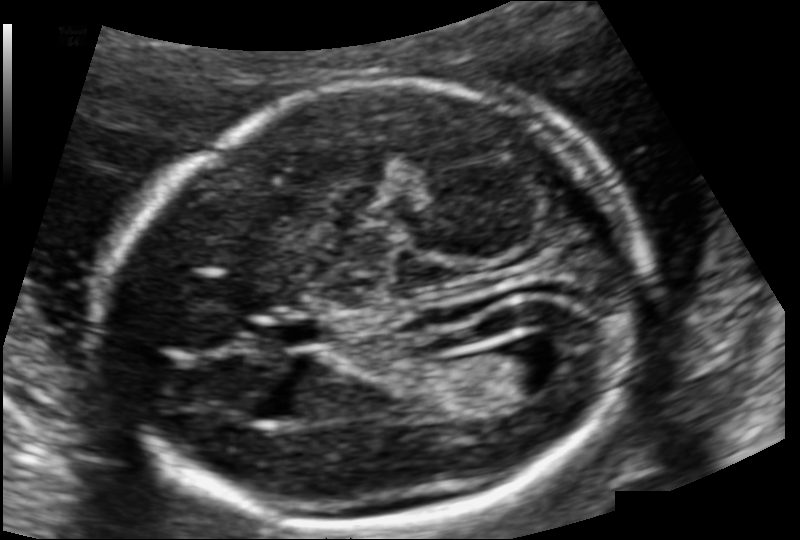
Fetal head ultrasound. Image width: 89.0 mm. Locate the fetal head and, if visible, the cavum septum pellucidum (CSP) and lateral ventricle (LV). Give bounding boxes as [x1,y1,x2,y2].

Head: [111,83,641,530]
CSP: [273,316,330,349]
Lateral ventricle: [469,327,574,411]